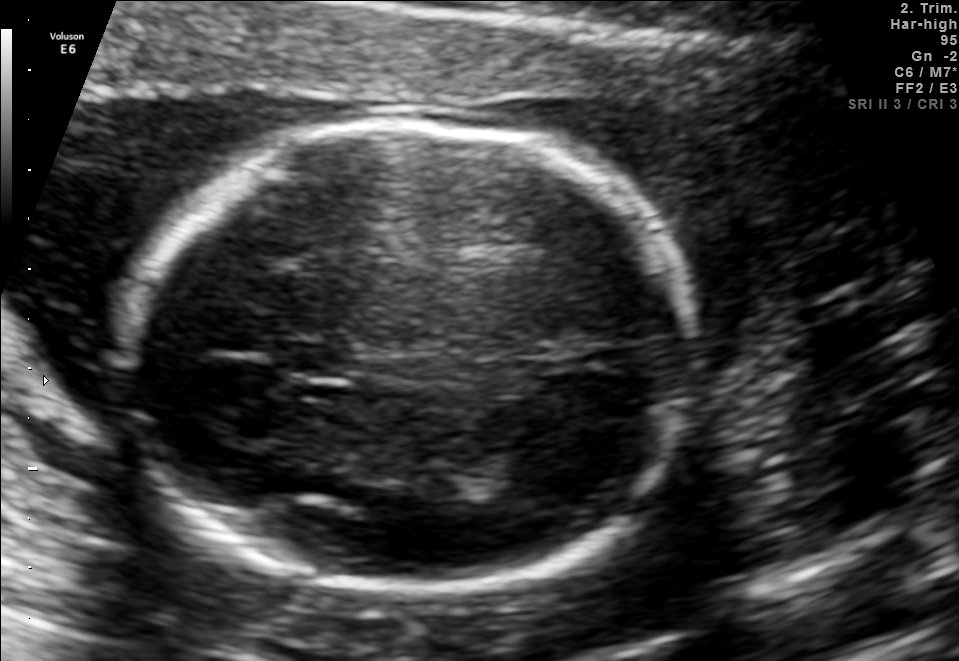
Fetal brain, trans-thalamic plane. Where is the fetal head?

Head bounding box: [110,121,697,586]